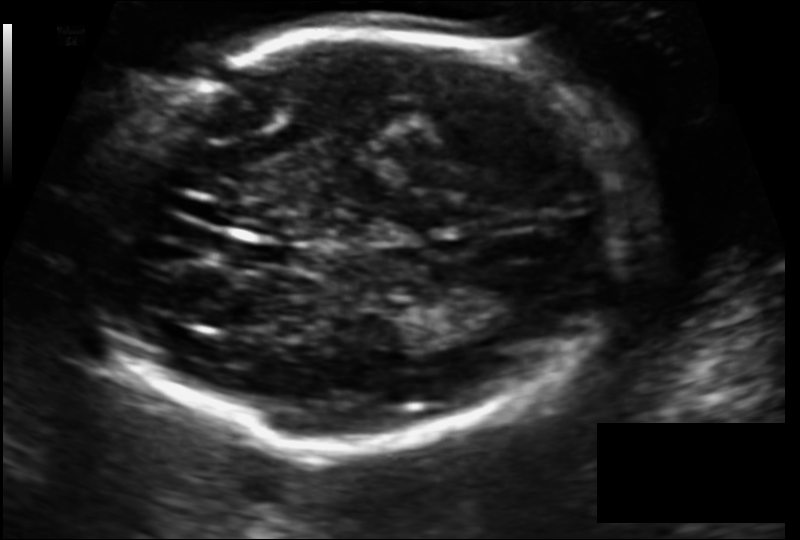
Fetal head ultrasound. Image width: 98.9 mm. Locate the fetal head.

Head: [89,33,627,444]